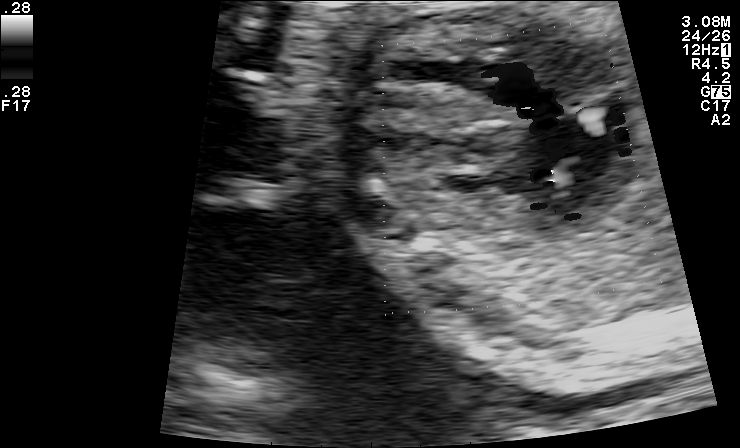
Identify the standard plane in this ultrasound image: fetal abdomen, fetal brain, fetal femur, fetal thorax, maternal cervix, or other. If it's fetal brain and one of the three standard brain planes (trans-thalamic, trans-cerebellum, trans-ventricular), name which.

Other